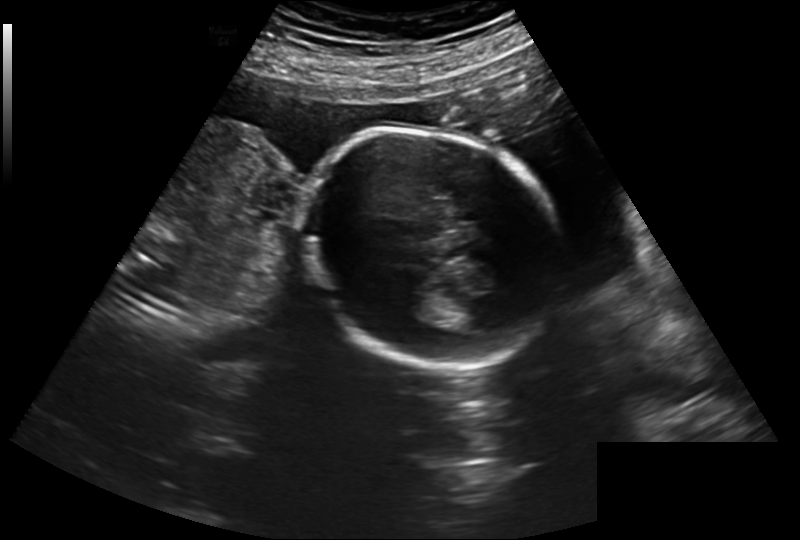
Estimate the fetal head circumference from this 2D ultrasound. Image width: 207.9 mm.

Head circumference: 214.4 mm.